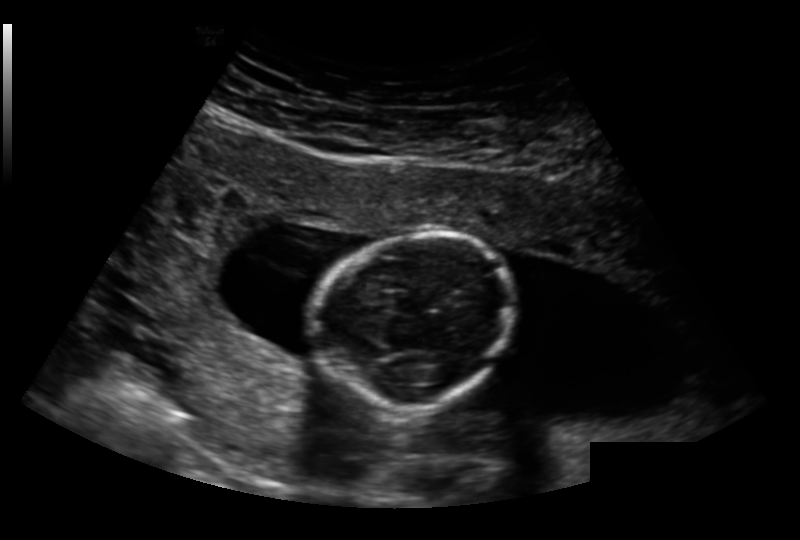
In this fetal head ultrasound, give bounding boxes for the head outline, cavum septum pellucidum (CSP), and lateral ventricle (LV), where visible. Image width: 152.4 mm.

Head: [319,233,516,410]